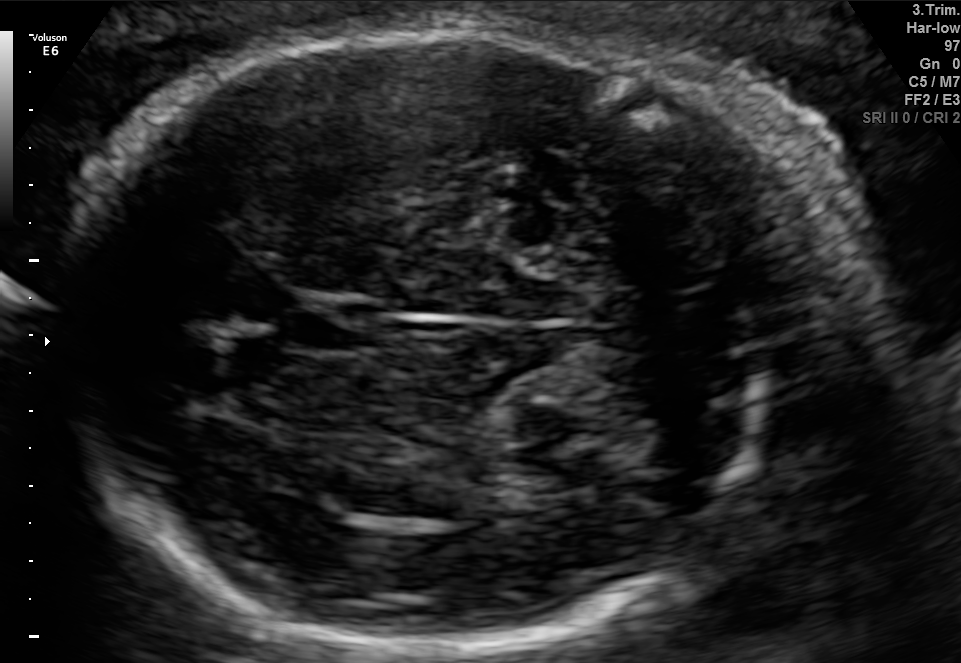
Fetal brain, trans-cerebellum plane. Locate the cavum septum pellucidum.

CSP: [279,290,371,354]